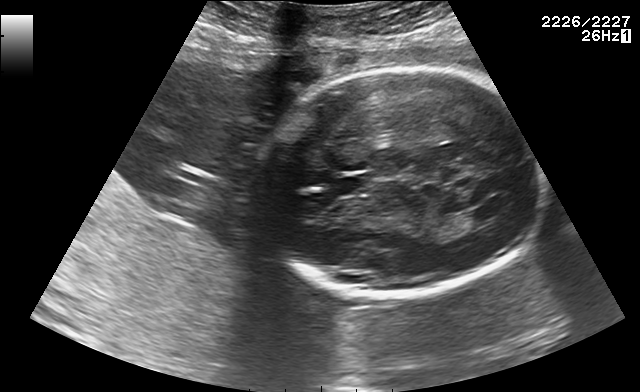
Identify the standard plane in this ultrasound image: fetal abdomen, fetal brain, fetal femur, fetal thorax, maternal cervix, or other. If it's fetal brain and one of the three standard brain planes (trans-thalamic, trans-cerebellum, trans-ventricular), name which.

Fetal brain (trans-ventricular plane)